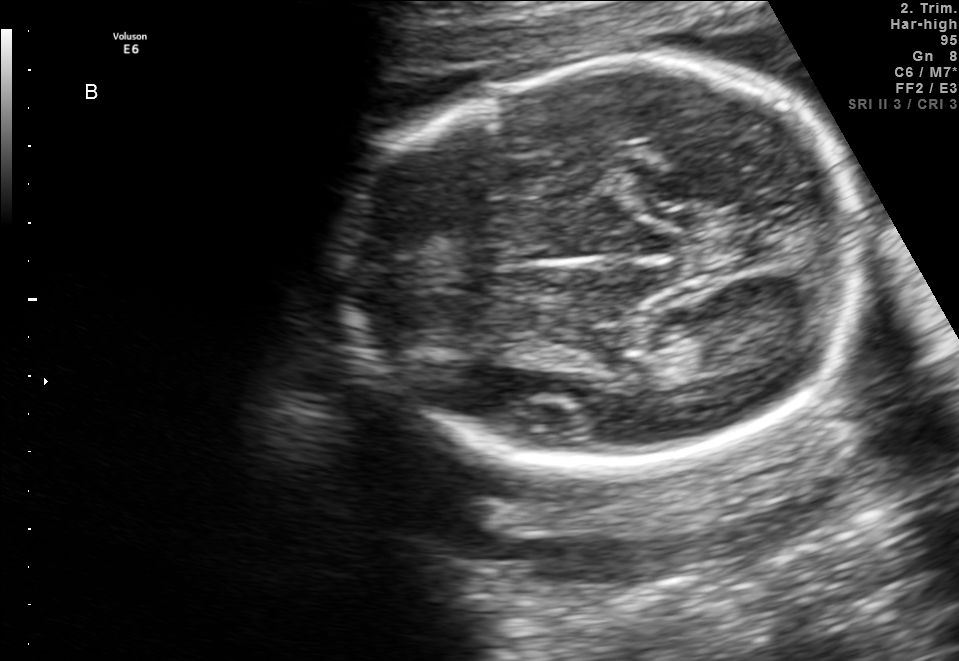
Fetal brain, trans-thalamic plane. Where is the fetal head?

Head bounding box: [333,66,870,463]